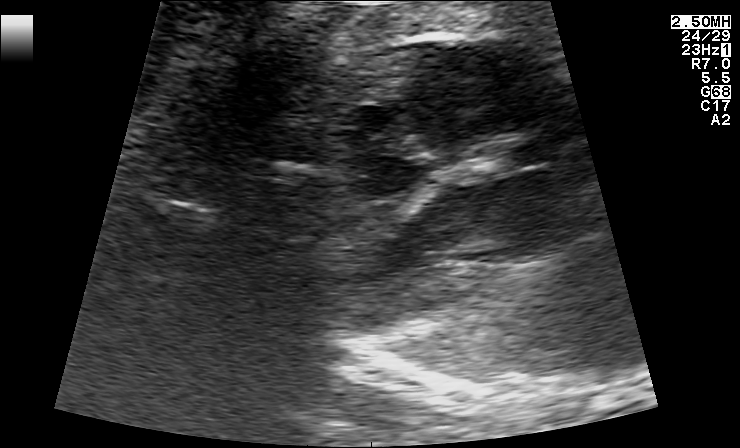
Classify this ultrasound image as one of these — fetal abdomen, fetal brain, fetal femur, fetal thorax, maternal cervix, or other. If it's fetal brain and one of the three standard brain planes (trans-thalamic, trans-cerebellum, trans-ventricular), name which.

Other